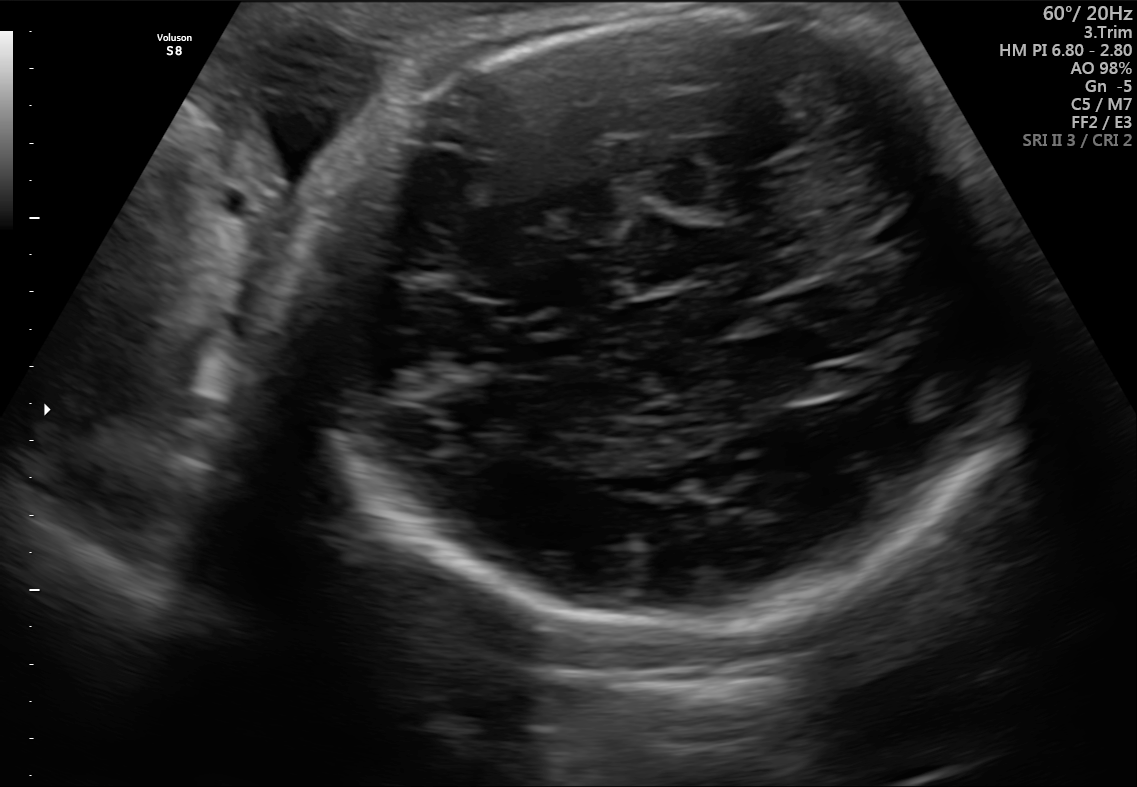
In this fetal brain, trans-cerebellum plane, give bounding boxes for the head outline, cavum septum pellucidum (CSP), and lateral ventricle (LV), where visible.

Head: [314,8,1020,631]